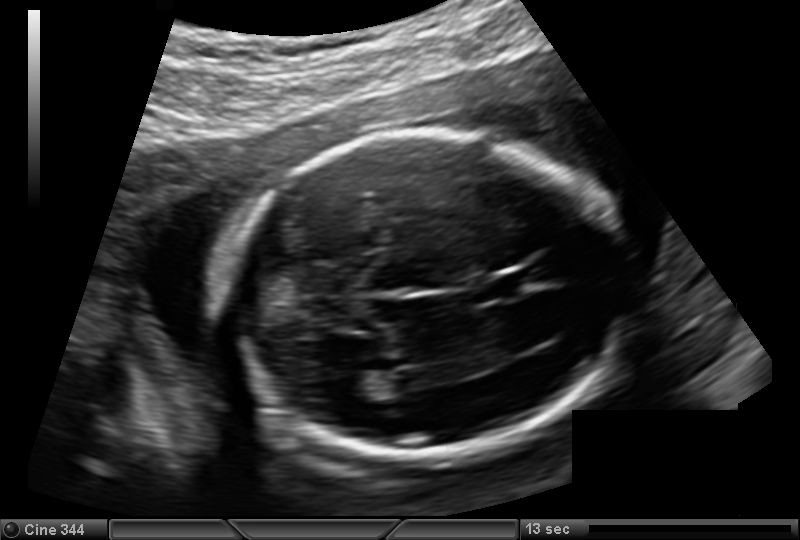
Fetal head ultrasound. Image width: 115.3 mm. Where is the fetal head?

Head bounding box: [219,127,632,462]